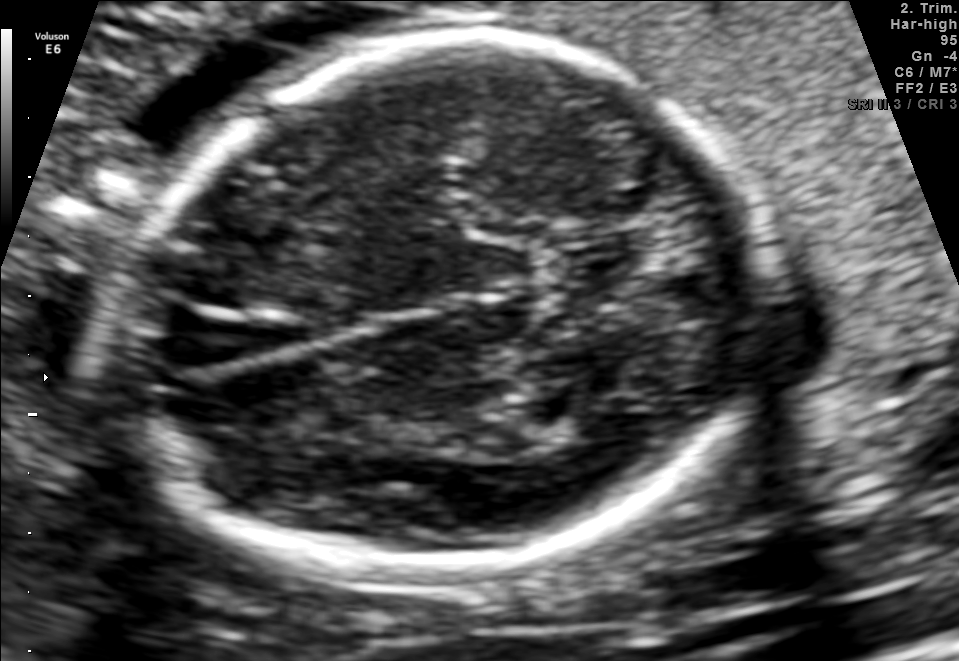
Fetal brain, trans-thalamic plane. Where is the fetal head?

Head bounding box: [104,37,767,574]